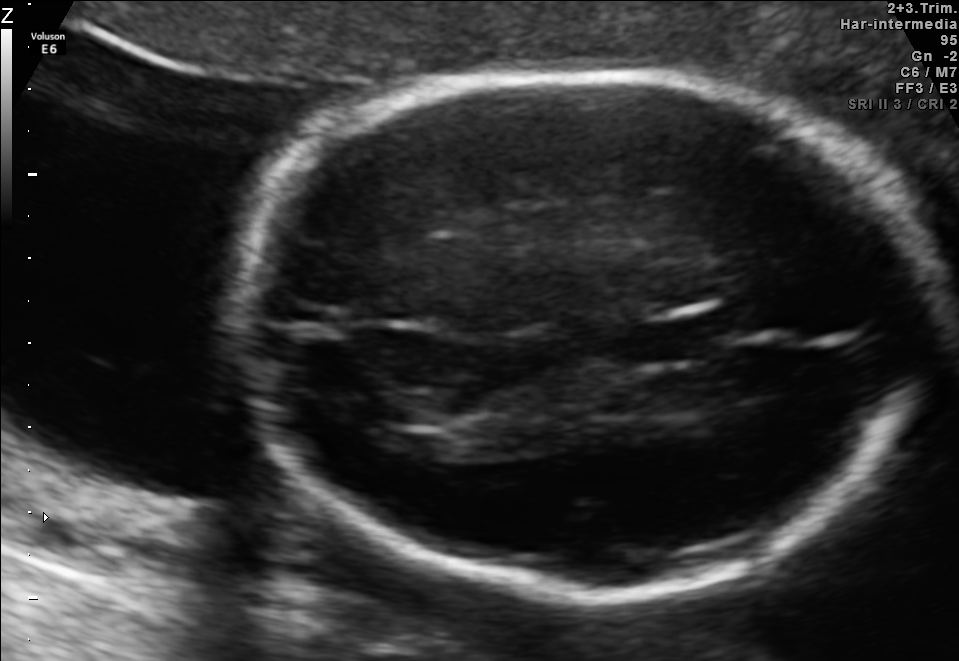
Identify the standard plane in this ultrasound image: fetal abdomen, fetal brain, fetal femur, fetal thorax, maternal cervix, or other. If it's fetal brain and one of the three standard brain planes (trans-thalamic, trans-cerebellum, trans-ventricular), name which.

Fetal brain (trans-thalamic plane)